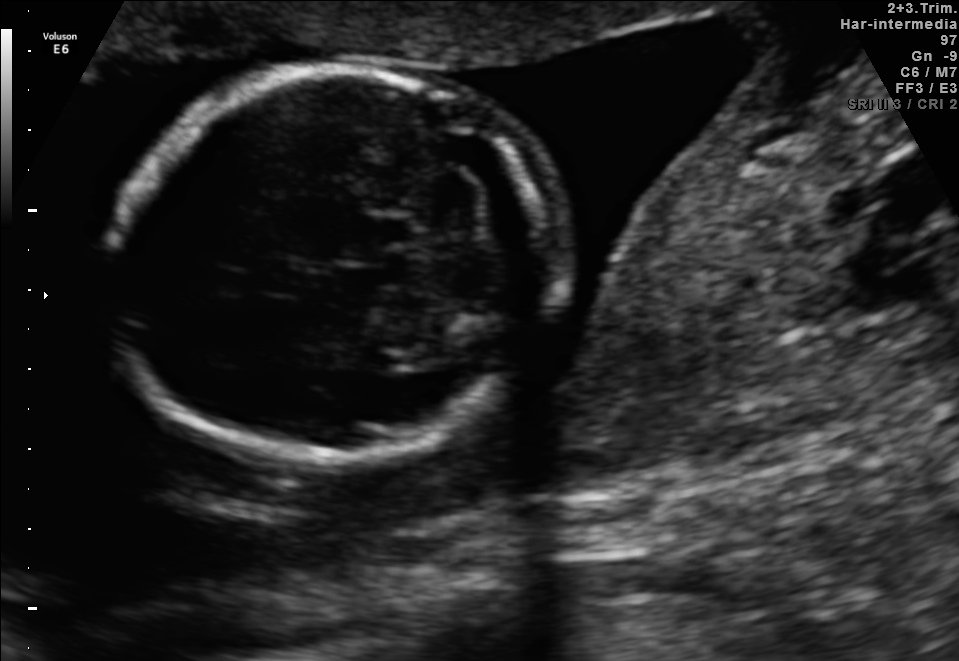
Fetal brain, trans-cerebellum plane. Locate the fetal head and, if visible, the cavum septum pellucidum (CSP) and lateral ventricle (LV). Give bounding boxes as [x1,y1,x2,y2].

Head: [111,67,548,464]